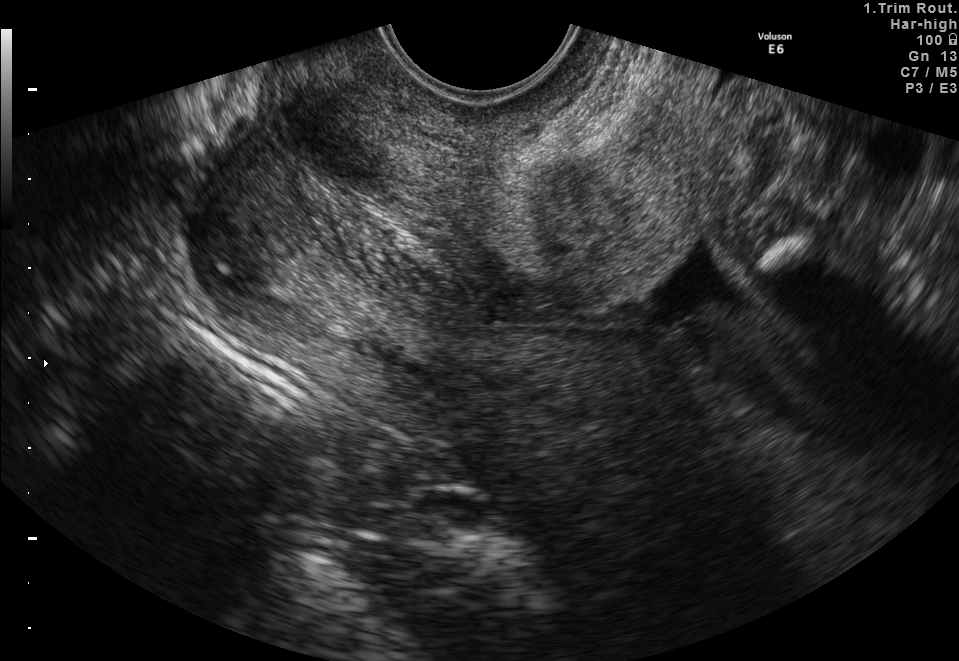
Identify the standard plane in this ultrasound image: fetal abdomen, fetal brain, fetal femur, fetal thorax, maternal cervix, or other. If it's fetal brain and one of the three standard brain planes (trans-thalamic, trans-cerebellum, trans-ventricular), name which.

Maternal cervix